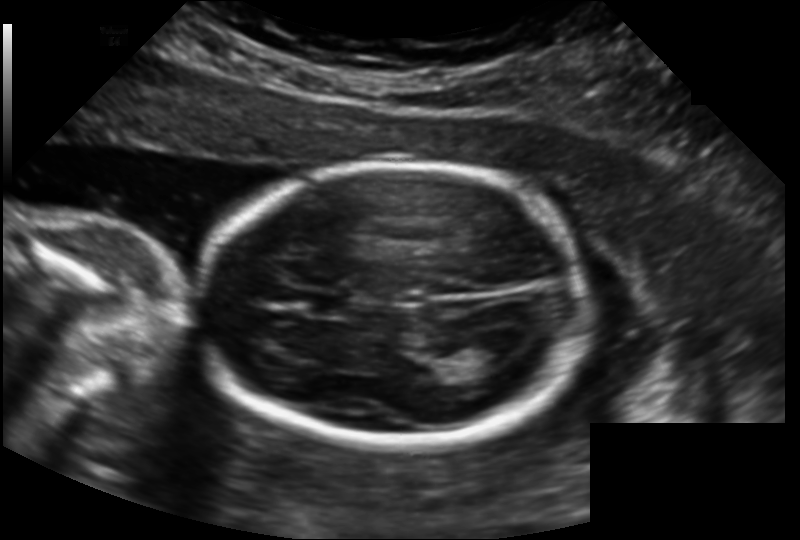
In this fetal head ultrasound, give the bounding box of the lateral ventricle. Image width: 126.2 mm.

[459,328,521,375]